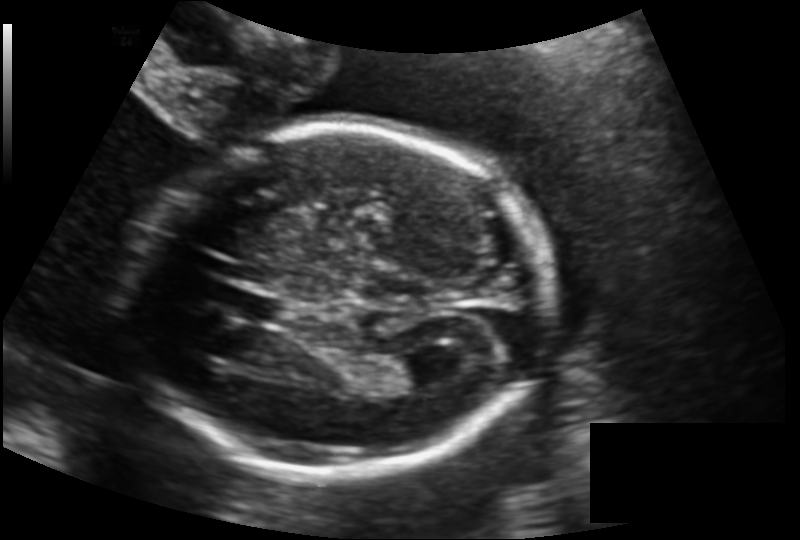
In this fetal head ultrasound, give the bounding box of the lateral ventricle. Image width: 117.2 mm.

[385,350,446,390]